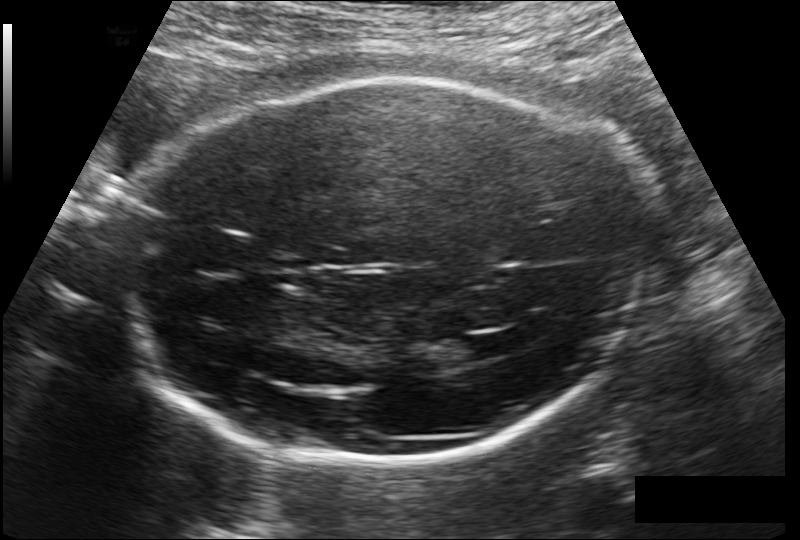
In this fetal head ultrasound, give bounding boxes for the head outline, cavum septum pellucidum (CSP), and lateral ventricle (LV), where visible. Image width: 142.1 mm.

Head: [125,80,647,465]
Lateral ventricle: [441,334,492,366]